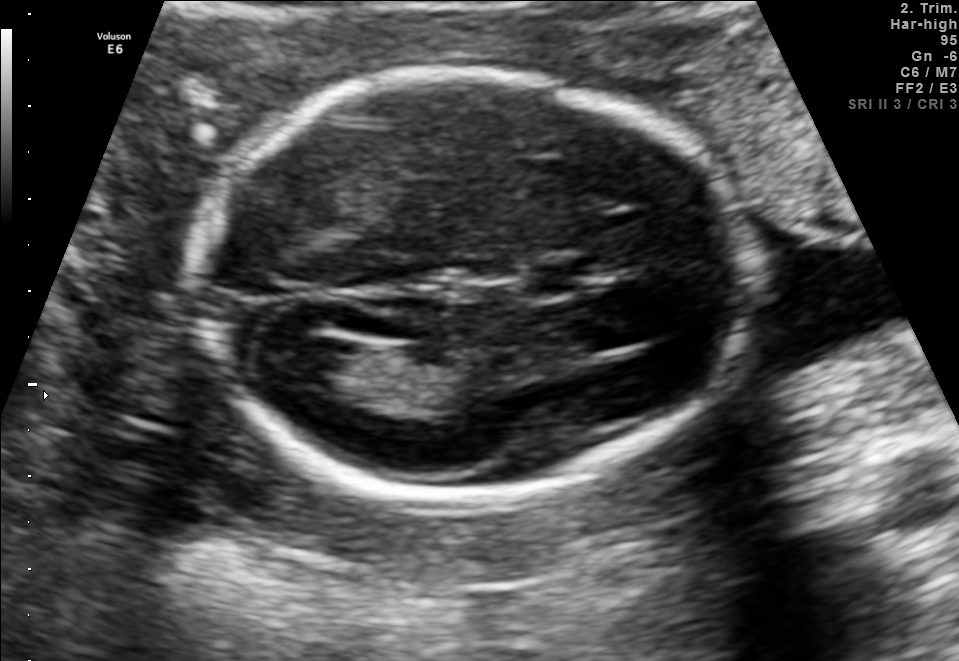
Fetal brain, trans-ventricular plane. Locate the fetal head and, if visible, the cavum septum pellucidum (CSP) and lateral ventricle (LV). Give bounding boxes as [x1,y1,x2,y2].

Head: [179,61,772,518]
CSP: [521,248,609,306]
Lateral ventricle: [260,328,355,390]